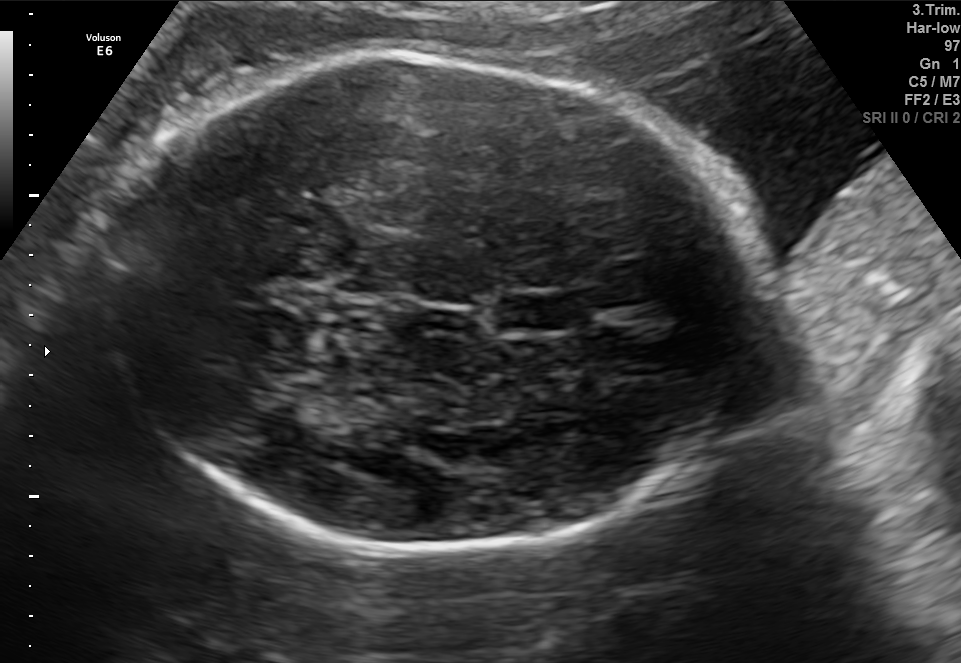
This is a 2D ultrasound frame. Does it show fetal abdomen, fetal brain, fetal femur, fetal thorax, maternal cervix, or other? If it's fetal brain and one of the three standard brain planes (trans-thalamic, trans-cerebellum, trans-ventricular), name which.

Fetal brain (trans-thalamic plane)